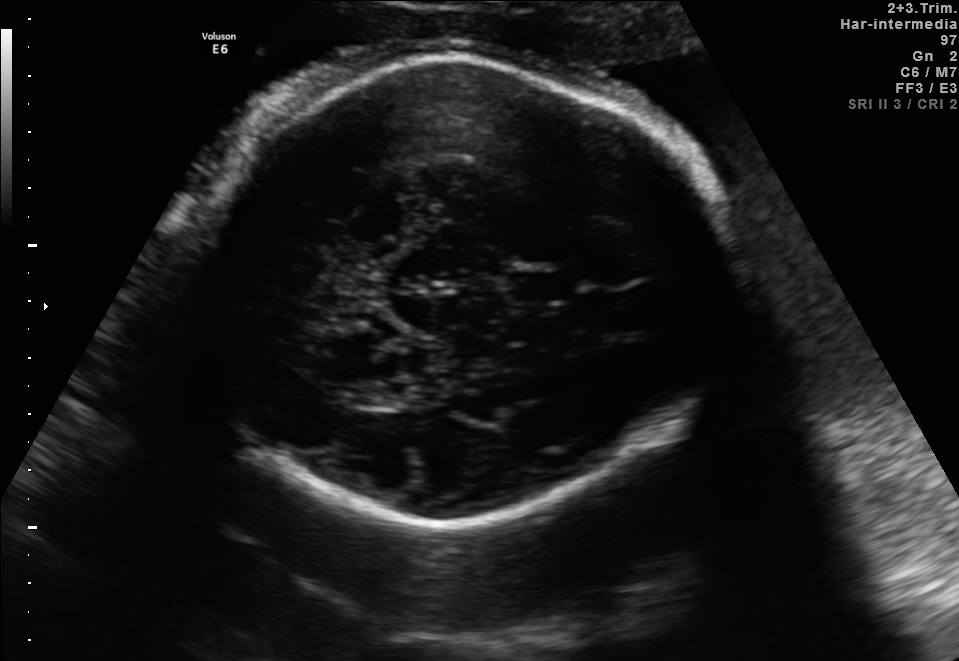
In this fetal brain, trans-thalamic plane, give bounding boxes for the head outline, cavum septum pellucidum (CSP), and lateral ventricle (LV), where visible.

Head: [183,54,724,523]
CSP: [506,273,568,300]
Lateral ventricle: [350,383,408,409]